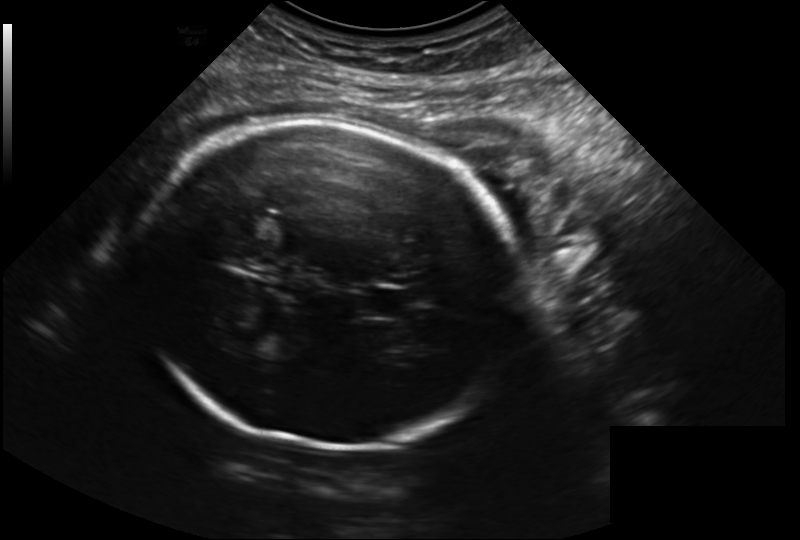
In this fetal head ultrasound, give the bounding box of the cavum septum pellucidum. Image width: 178.0 mm.

[359,285,417,322]